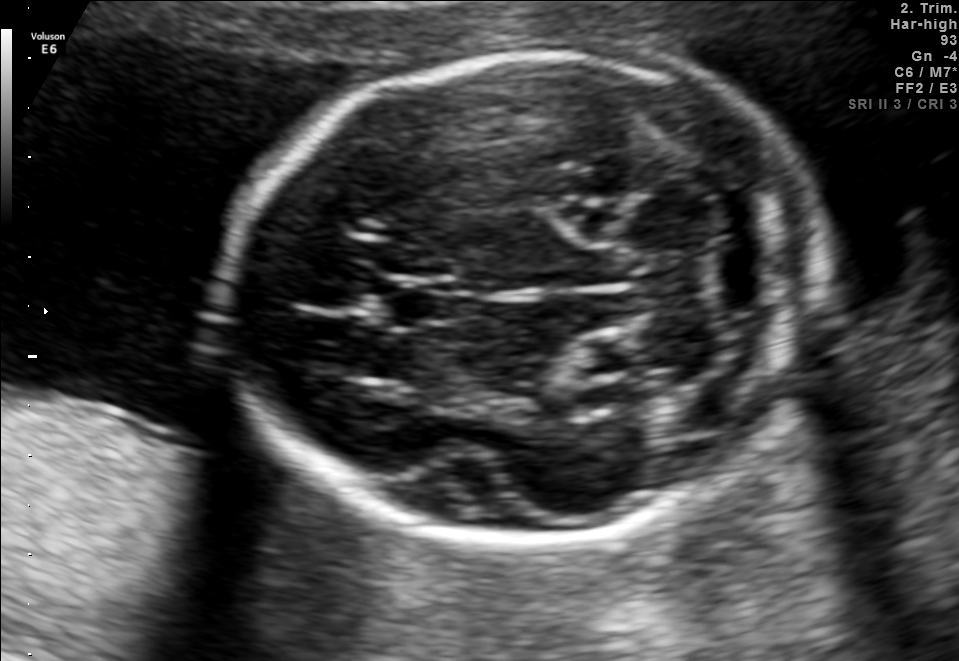
Fetal brain, trans-cerebellum plane. Where is the cavum septum pellucidum?

CSP bounding box: [380,277,460,330]